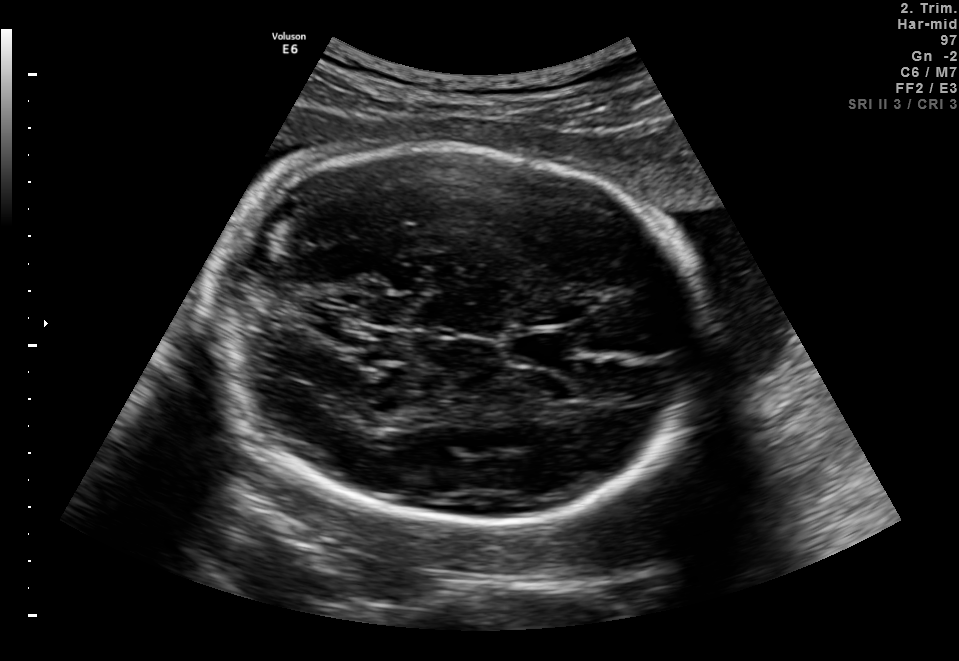
This is a 2D ultrasound frame. Does it show fetal abdomen, fetal brain, fetal femur, fetal thorax, maternal cervix, or other? If it's fetal brain and one of the three standard brain planes (trans-thalamic, trans-cerebellum, trans-ventricular), name which.

Fetal brain (trans-thalamic plane)